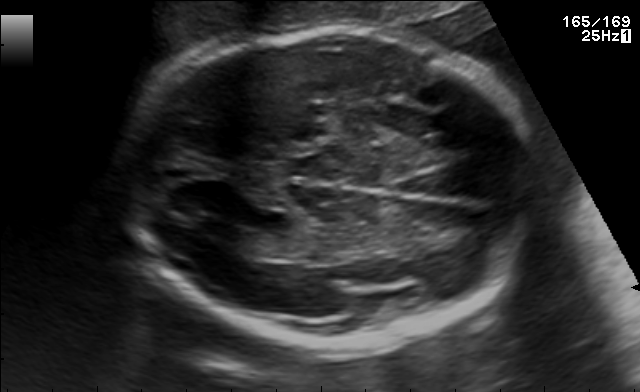
Fetal brain, trans-ventricular plane. Locate the fetal head.

Head: [118,24,550,355]